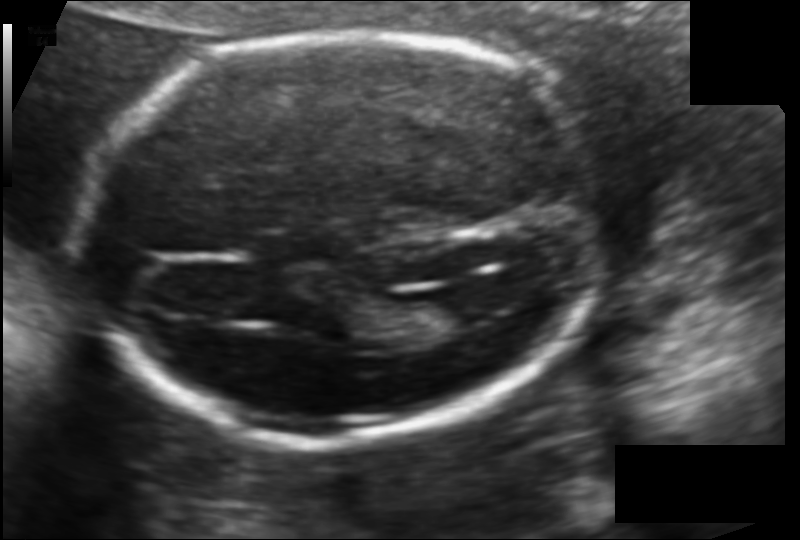
Fetal head ultrasound. Image width: 94.7 mm. Locate the fetal head and, if visible, the cavum septum pellucidum (CSP) and lateral ventricle (LV). Give bounding boxes as [x1,y1,x2,y2].

Head: [80,29,601,440]
Lateral ventricle: [396,289,477,342]